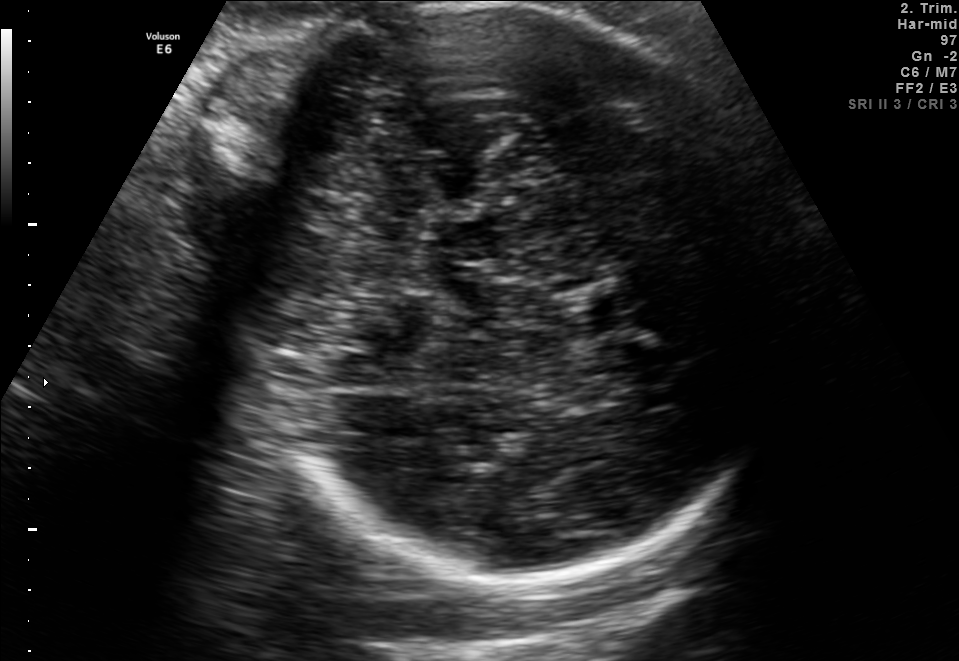
Identify the standard plane in this ultrasound image: fetal abdomen, fetal brain, fetal femur, fetal thorax, maternal cervix, or other. If it's fetal brain and one of the three standard brain planes (trans-thalamic, trans-cerebellum, trans-ventricular), name which.

Fetal brain (trans-thalamic plane)